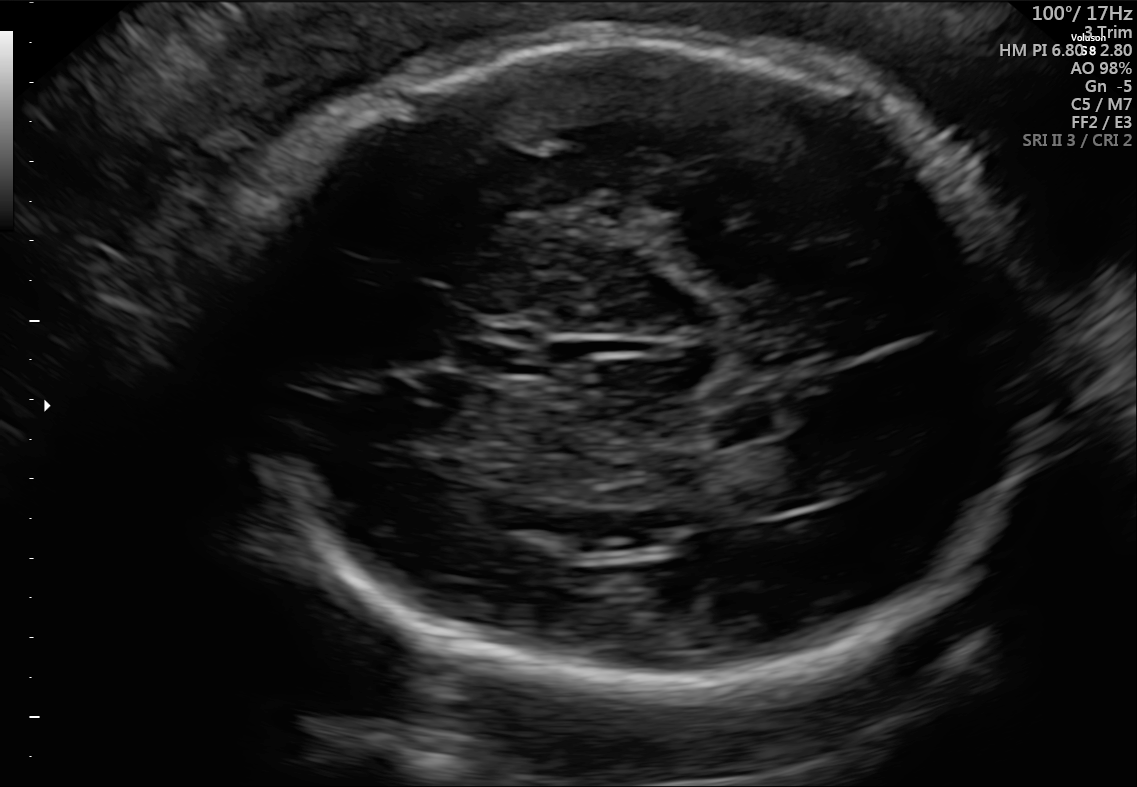
Fetal brain, trans-thalamic plane. Locate the cavum septum pellucidum.

CSP: [467,325,546,376]